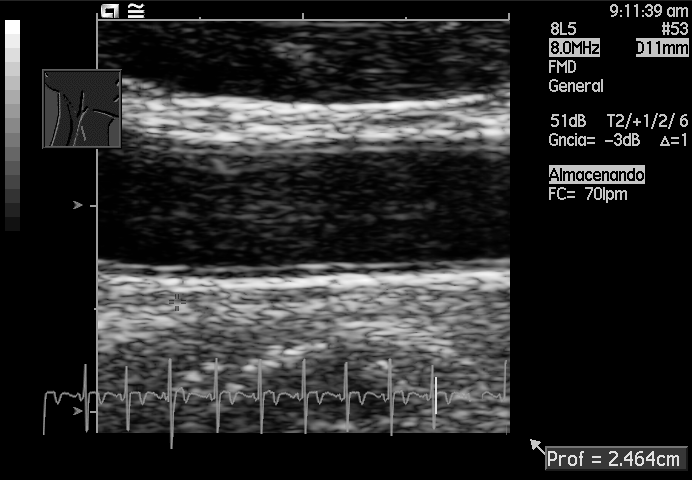
Which standard ultrasound plane is shown: fetal abdomen, fetal brain, fetal femur, fetal thorax, maternal cervix, or other? If it's fetal brain and one of the three standard brain planes (trans-thalamic, trans-cerebellum, trans-ventricular), name which.

Other